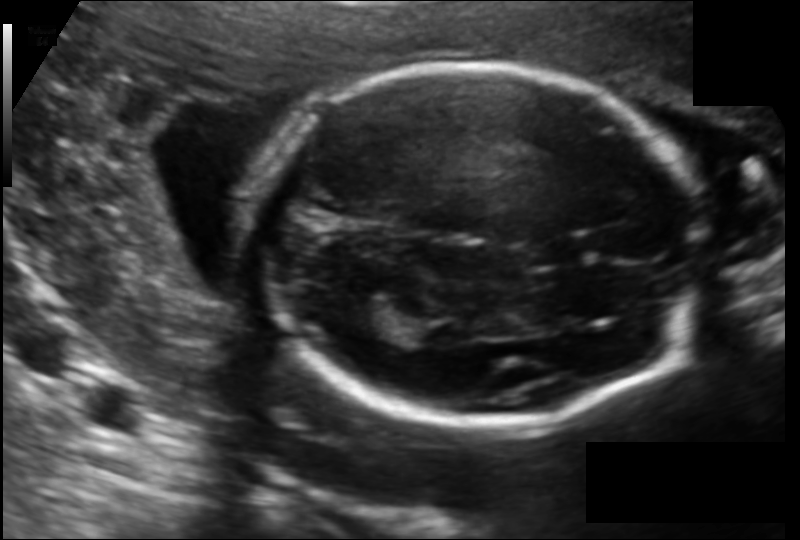
Fetal head ultrasound. Image width: 103.2 mm. Give [x1,y1,x2,y2] bounding boxes for each visible structure among: fetal head, CSP, LV.

Head: [248,63,702,422]
CSP: [526,235,586,271]